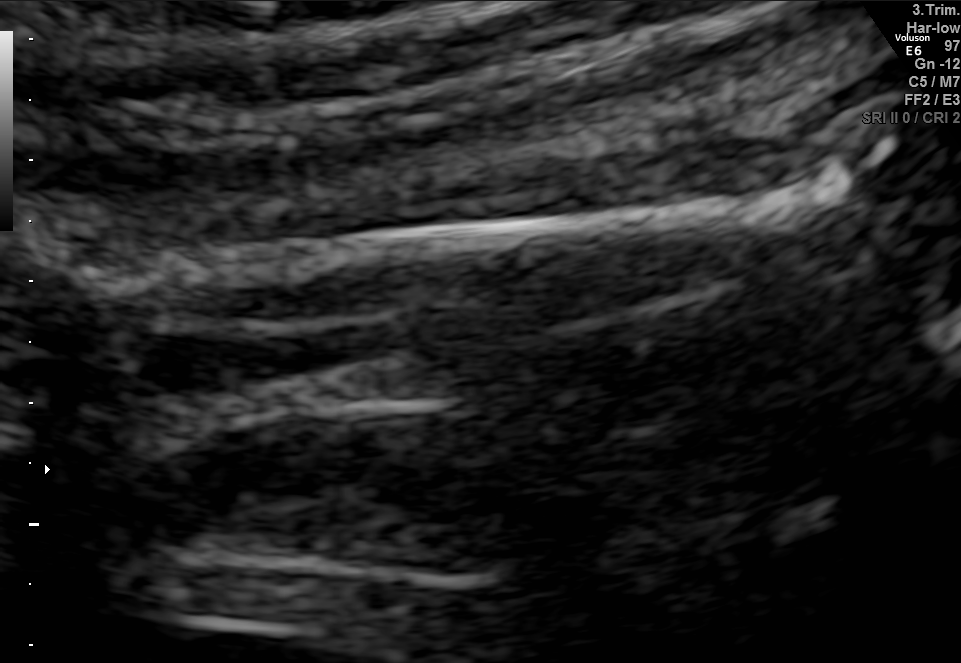
Identify the standard plane in this ultrasound image: fetal abdomen, fetal brain, fetal femur, fetal thorax, maternal cervix, or other. If it's fetal brain and one of the three standard brain planes (trans-thalamic, trans-cerebellum, trans-ventricular), name which.

Fetal femur